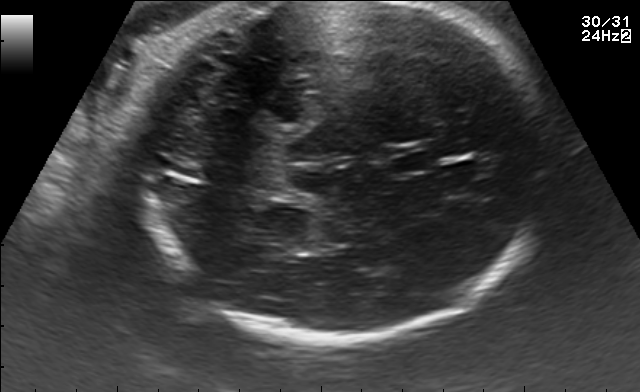
In this fetal brain, trans-thalamic plane, give the bounding box of the cavum septum pellucidum.

[391,150,439,175]